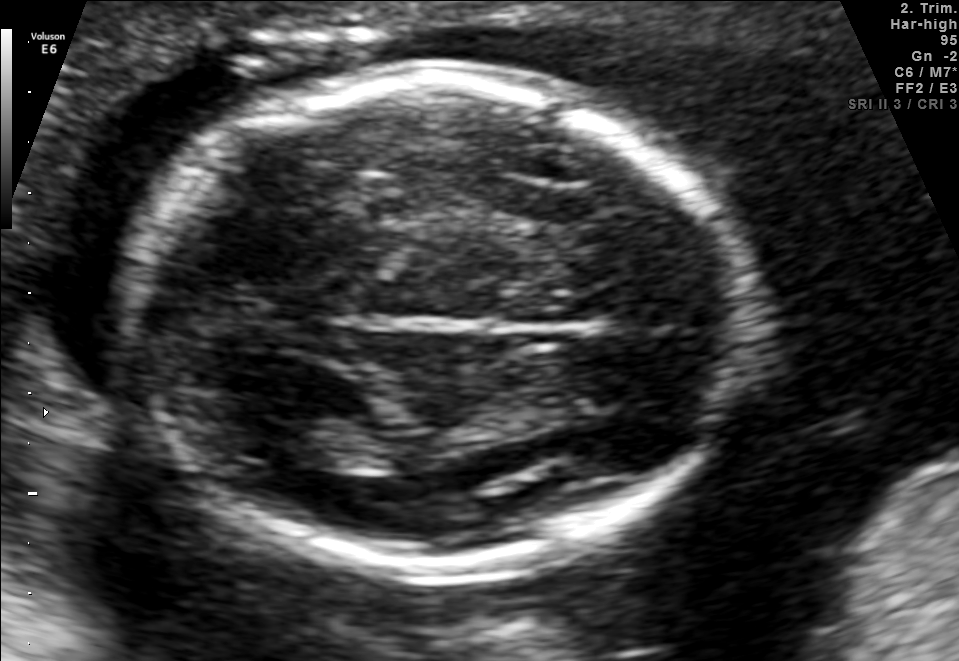
Fetal brain, trans-thalamic plane. Locate the fetal head.

Head: [119,76,750,569]